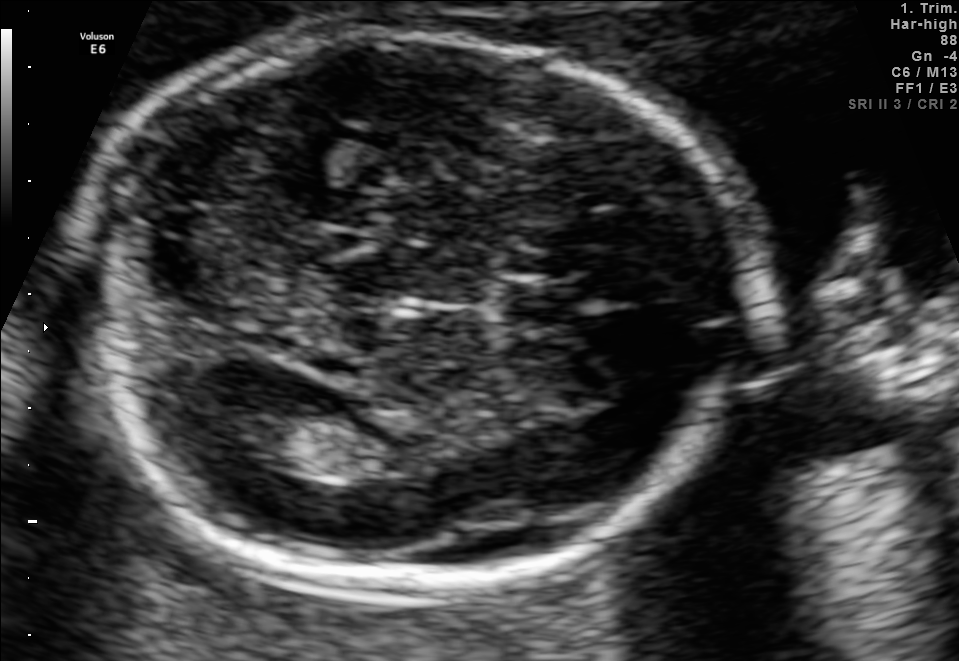
In this fetal brain, trans-ventricular plane, give the bounding box of the fetal head.

[63,25,766,604]